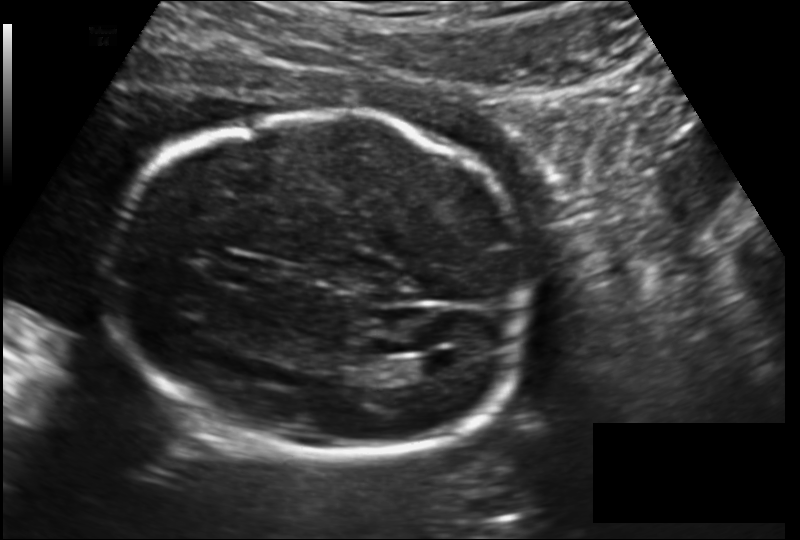
What is the fetal head circumference? Image width is 125.8 mm.

192.6 mm